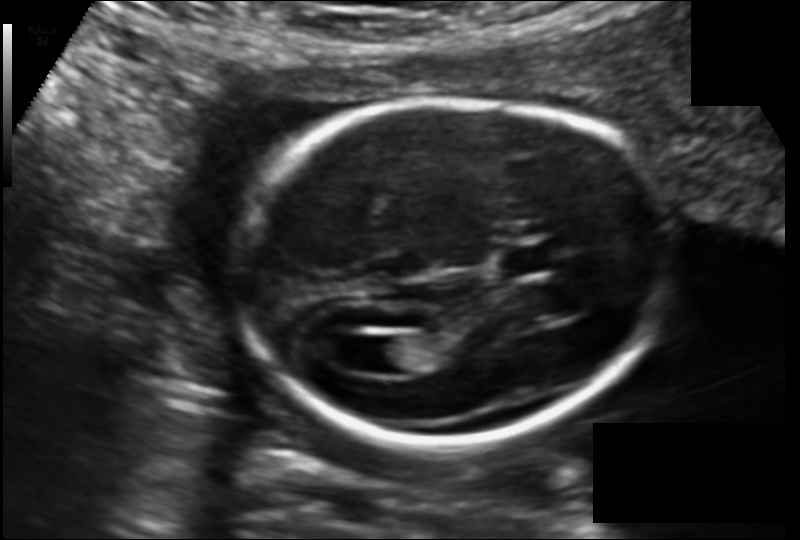
Fetal head ultrasound. Image width: 107.8 mm. Locate the fetal head.

Head: [238,98,669,444]